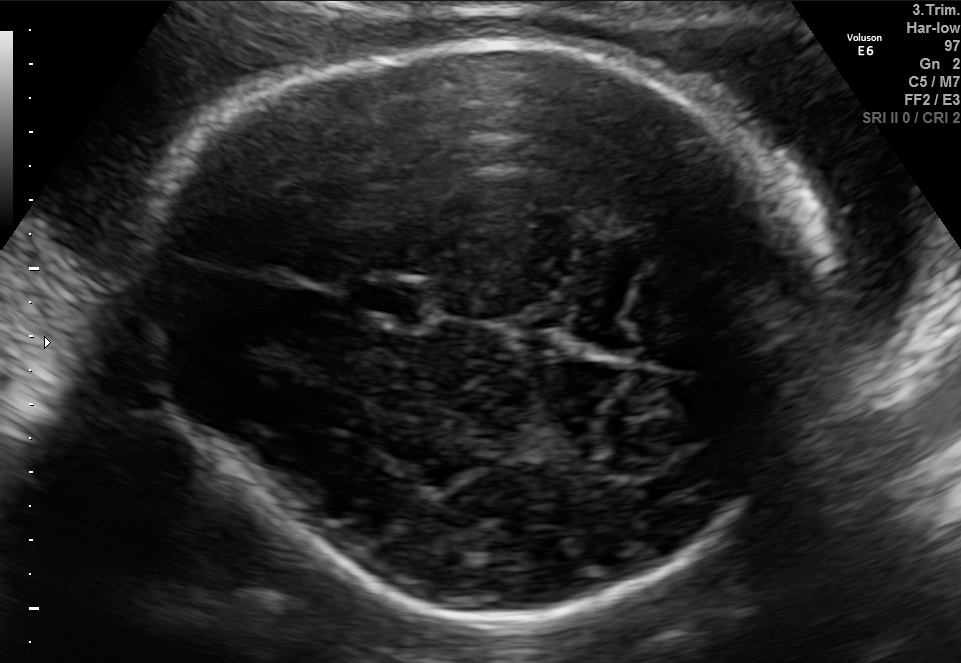
Fetal brain, trans-thalamic plane. Locate the cavum septum pellucidum.

CSP: [354,277,427,328]